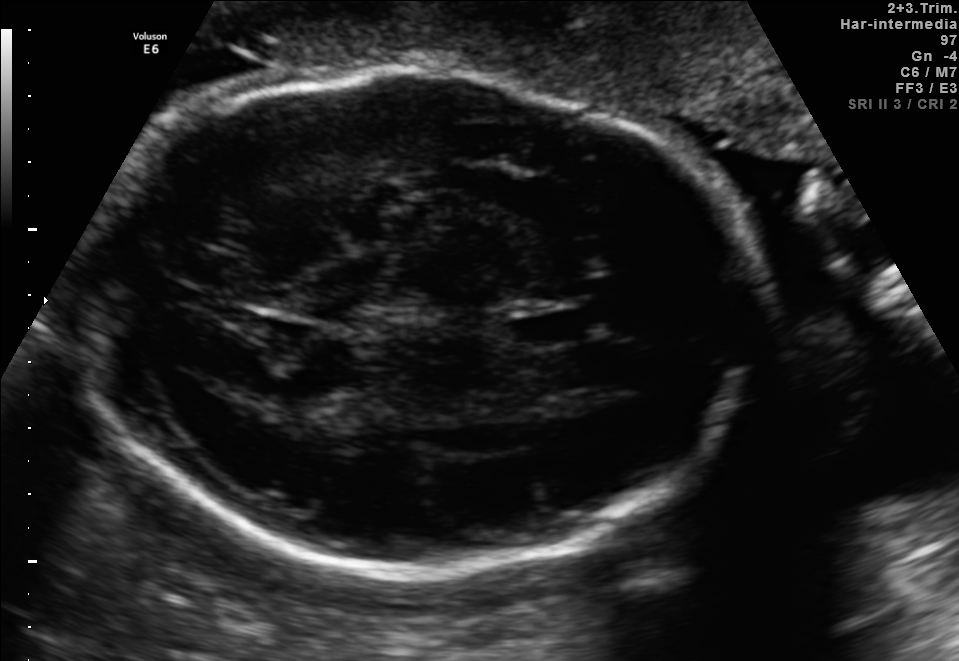
Fetal brain, trans-thalamic plane. Locate the cavum septum pellucidum.

CSP: [508,307,588,353]